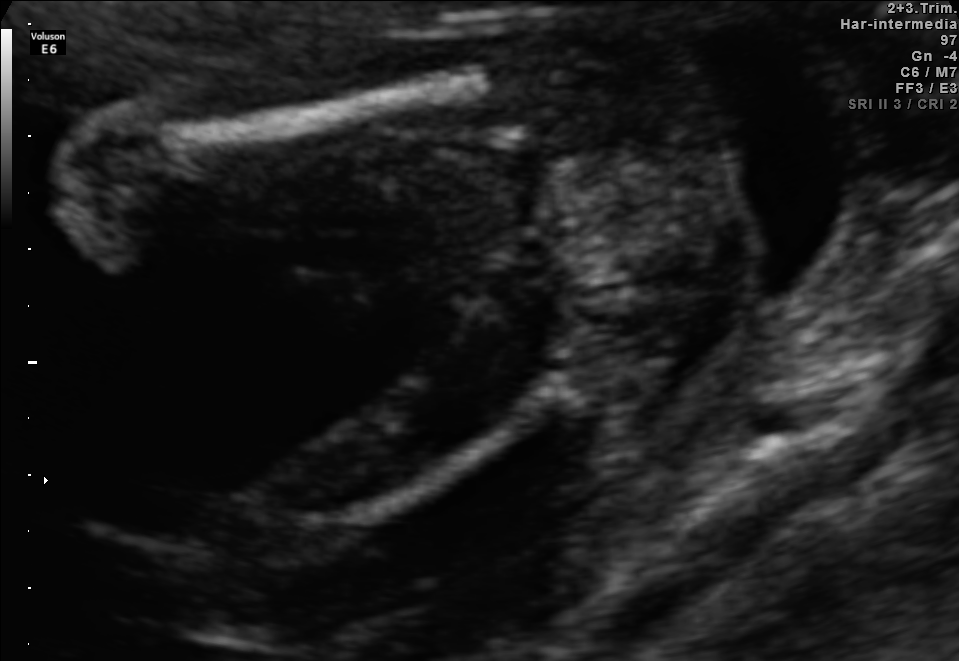
Identify the standard plane in this ultrasound image: fetal abdomen, fetal brain, fetal femur, fetal thorax, maternal cervix, or other. If it's fetal brain and one of the three standard brain planes (trans-thalamic, trans-cerebellum, trans-ventricular), name which.

Fetal femur